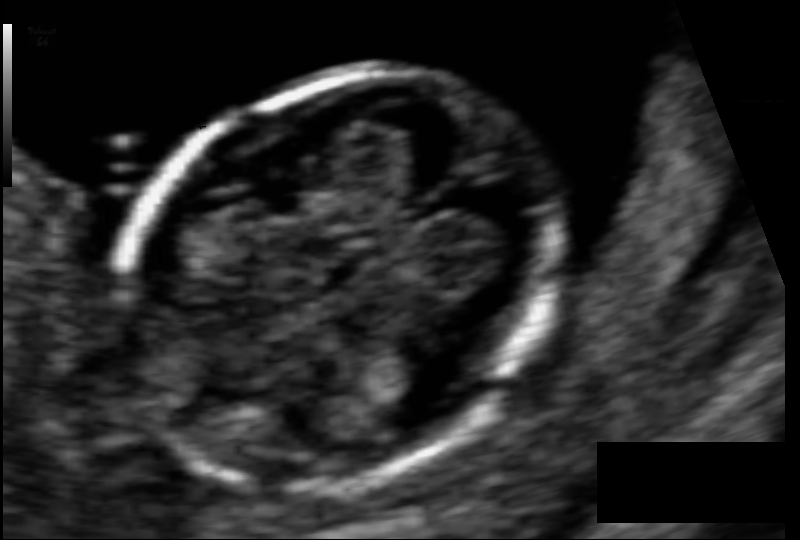
Estimate the fetal head circumference from this 2D ultrasound.

Head circumference: 85.0 mm (image width 48.5 mm).